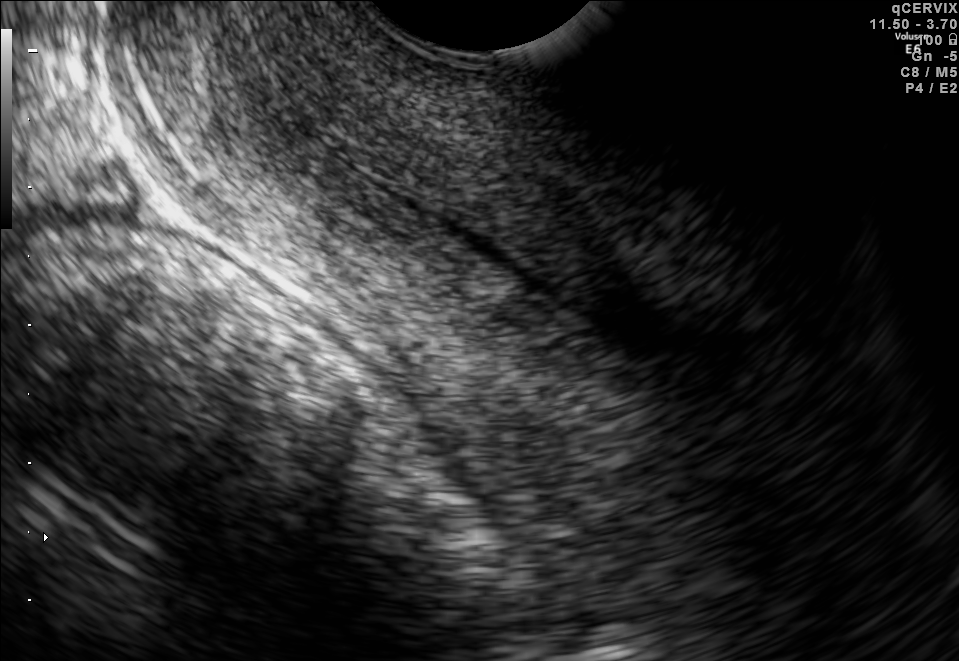
Classify this ultrasound image as one of these — fetal abdomen, fetal brain, fetal femur, fetal thorax, maternal cervix, or other. If it's fetal brain and one of the three standard brain planes (trans-thalamic, trans-cerebellum, trans-ventricular), name which.

Maternal cervix